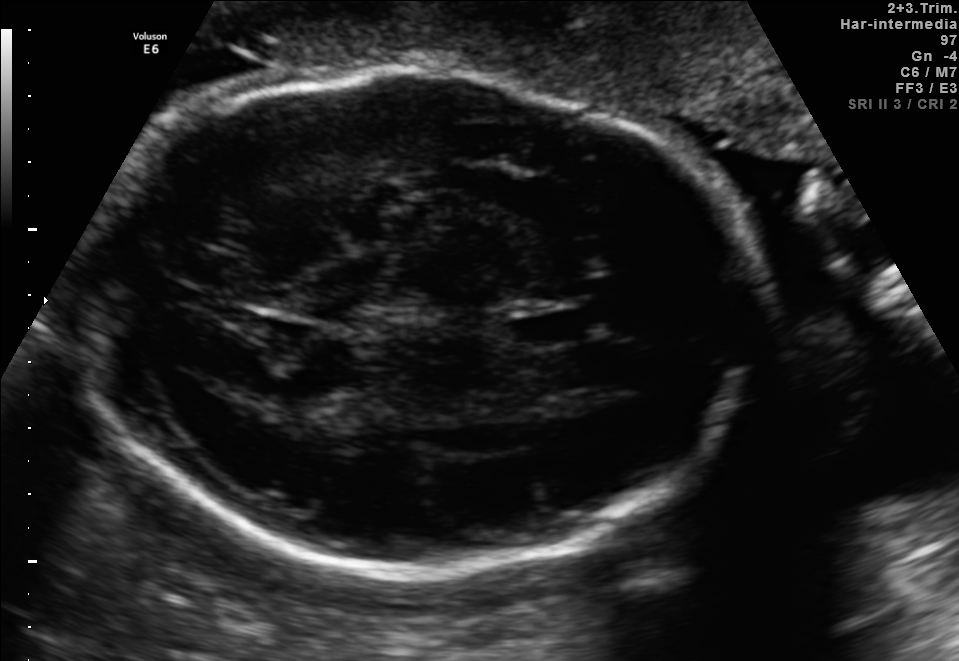
In this fetal brain, trans-thalamic plane, give the bounding box of the fetal head.

[76,70,755,575]